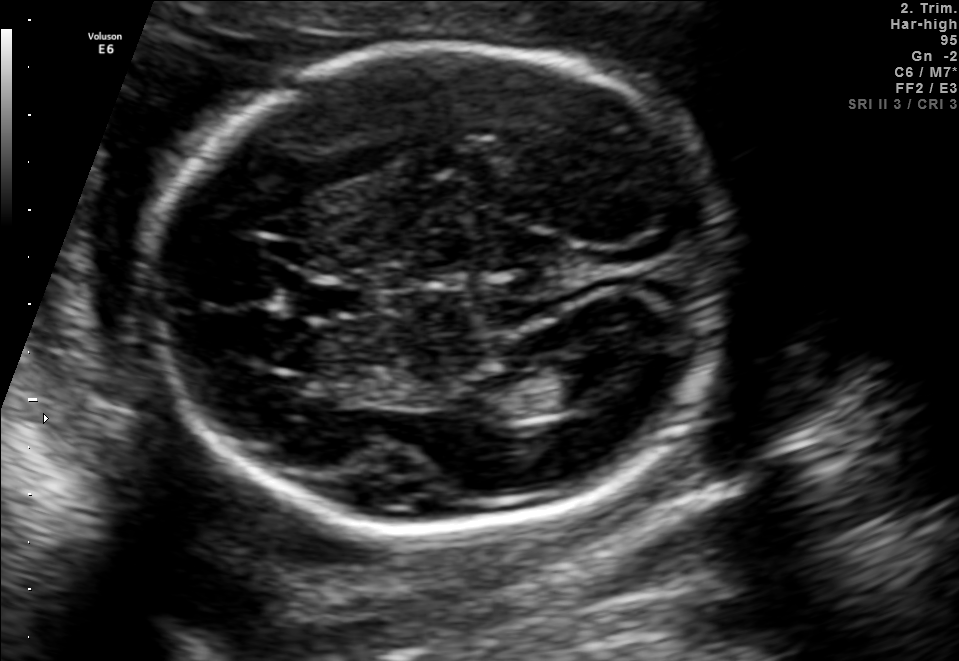
In this fetal brain, trans-ventricular plane, give bounding boxes for the head outline, cavum septum pellucidum (CSP), and lateral ventricle (LV), where visible.

Head: [135,37,742,540]
CSP: [282,277,380,322]
Lateral ventricle: [536,343,641,416]